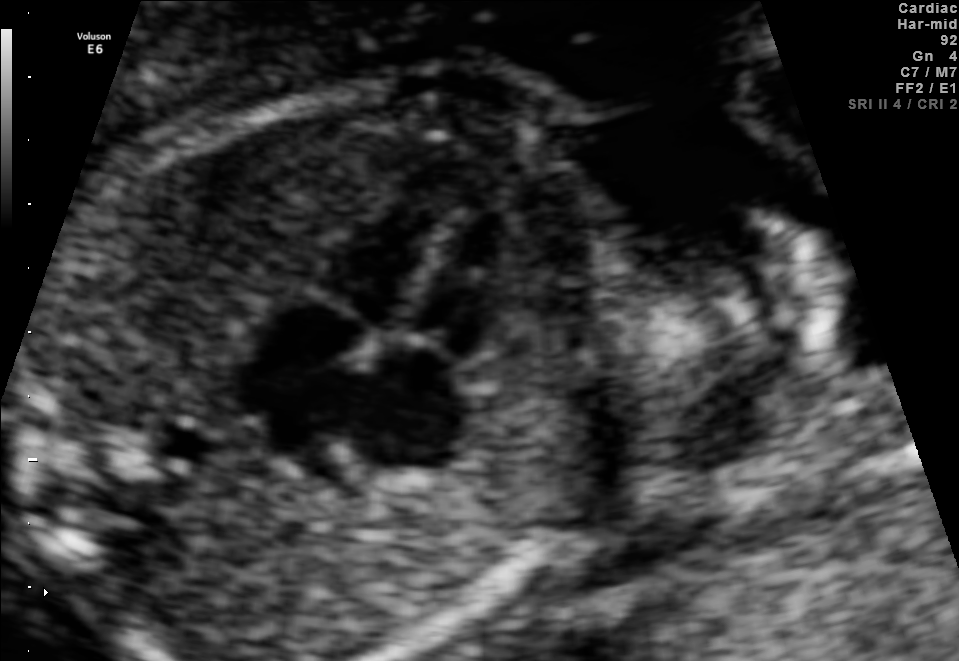
Classify this ultrasound image as one of these — fetal abdomen, fetal brain, fetal femur, fetal thorax, maternal cervix, or other. If it's fetal brain and one of the three standard brain planes (trans-thalamic, trans-cerebellum, trans-ventricular), name which.

Fetal thorax